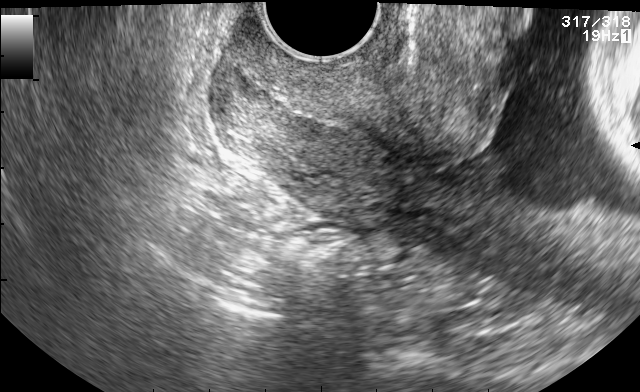
This is a 2D ultrasound frame. Does it show fetal abdomen, fetal brain, fetal femur, fetal thorax, maternal cervix, or other? If it's fetal brain and one of the three standard brain planes (trans-thalamic, trans-cerebellum, trans-ventricular), name which.

Maternal cervix